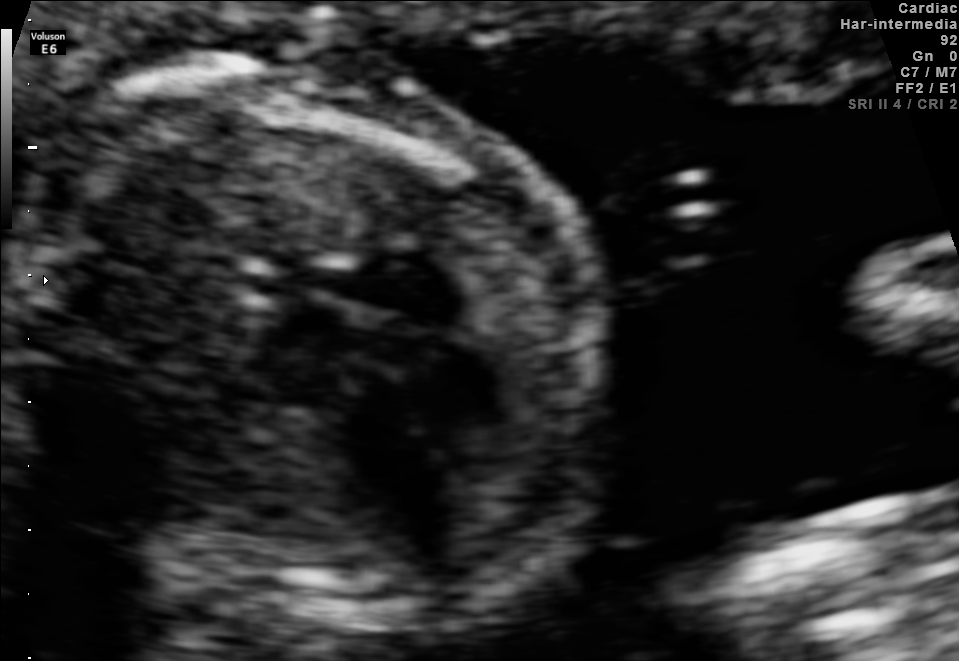
Identify the standard plane in this ultrasound image: fetal abdomen, fetal brain, fetal femur, fetal thorax, maternal cervix, or other. If it's fetal brain and one of the three standard brain planes (trans-thalamic, trans-cerebellum, trans-ventricular), name which.

Fetal thorax